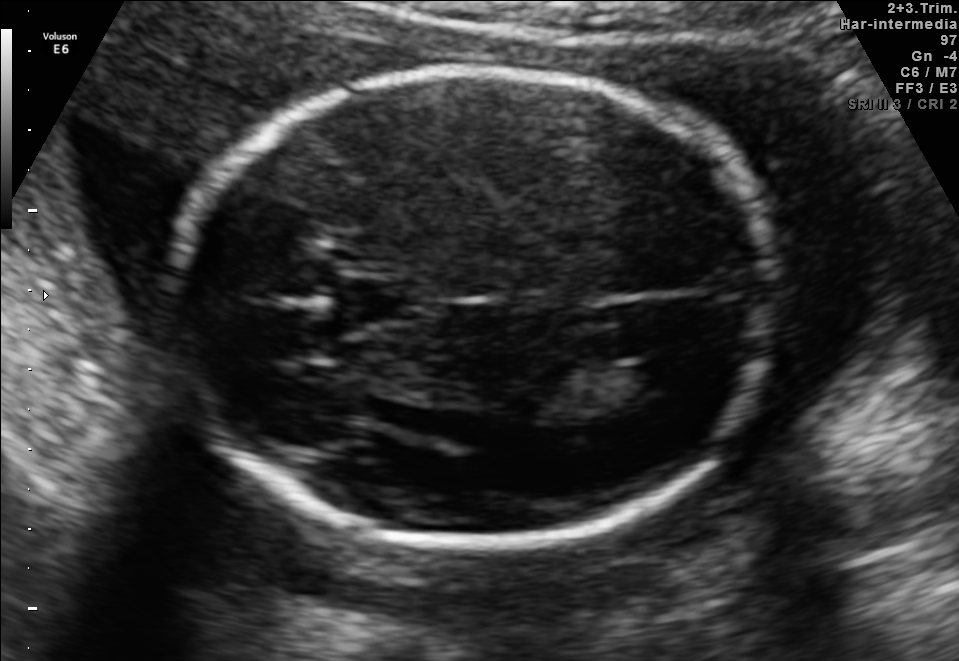
Fetal brain, trans-ventricular plane. Where is the cavum septum pellucidum?

CSP bounding box: [325,280,417,322]